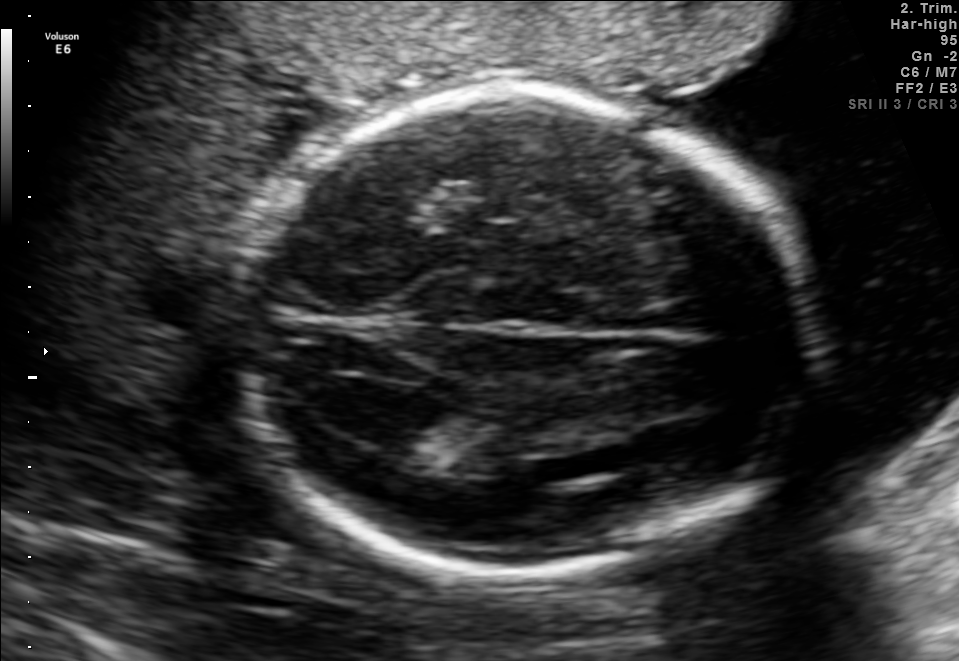
Fetal brain, trans-ventricular plane. Locate the fetal head and, if visible, the cavum septum pellucidum (CSP) and lateral ventricle (LV). Give bounding boxes as [x1,y1,x2,y2].

Head: [223,77,836,590]
Lateral ventricle: [320,359,448,462]